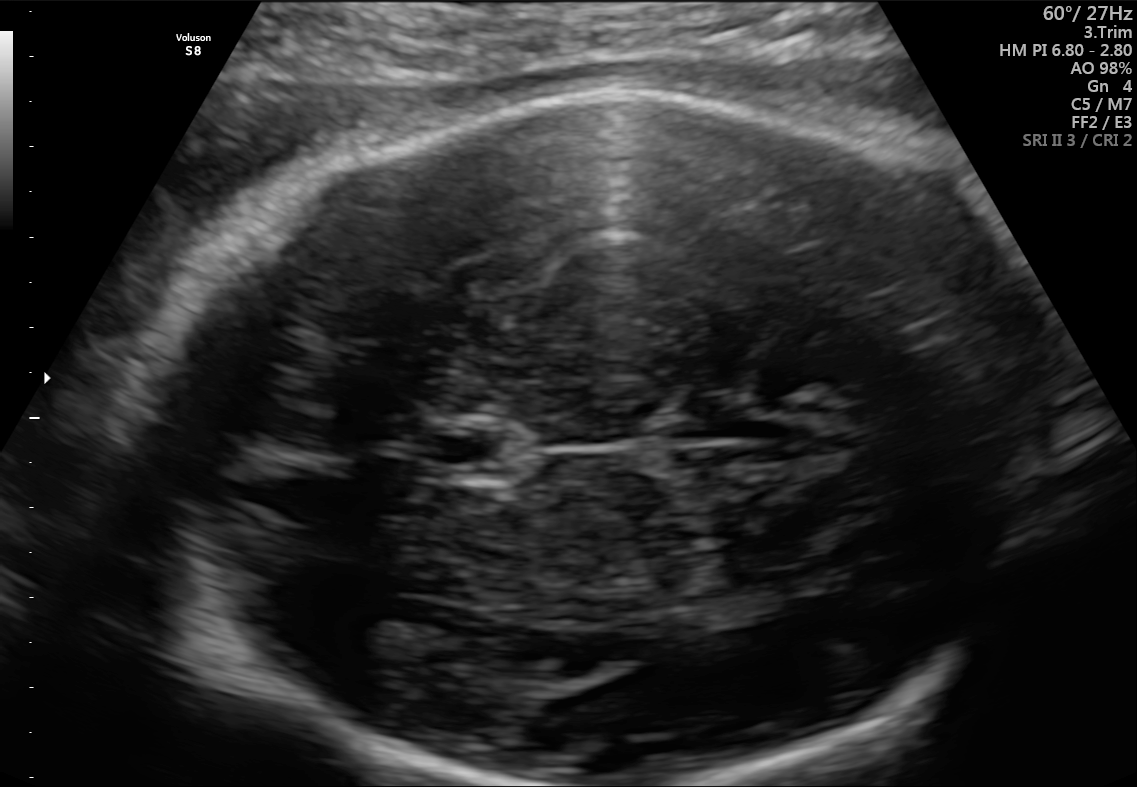
Fetal brain, trans-thalamic plane. Where is the fetal head?

Head bounding box: [124,88,1069,785]